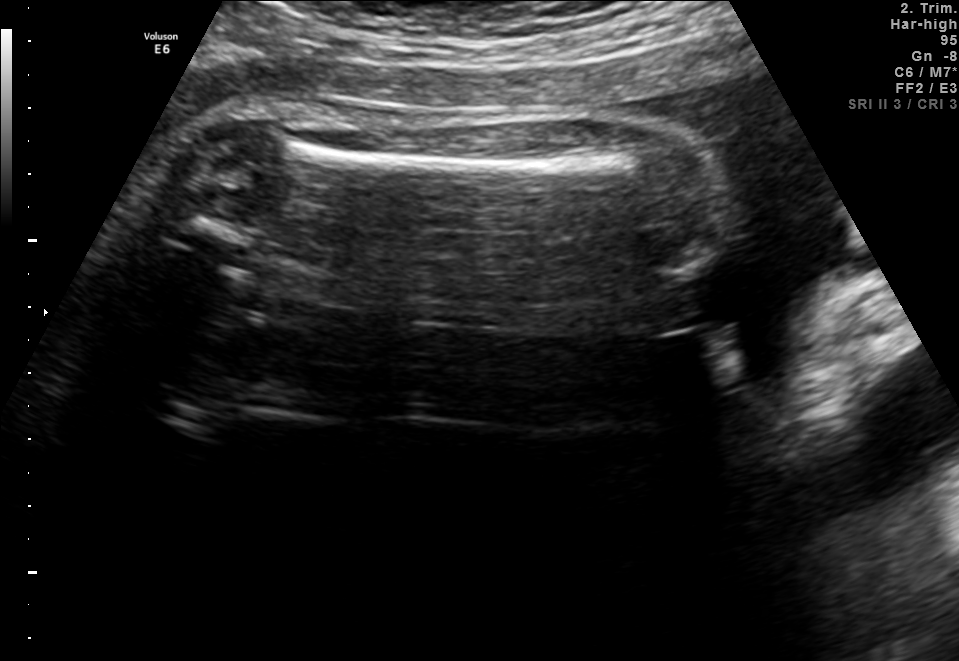
This is a 2D ultrasound frame. Does it show fetal abdomen, fetal brain, fetal femur, fetal thorax, maternal cervix, or other? If it's fetal brain and one of the three standard brain planes (trans-thalamic, trans-cerebellum, trans-ventricular), name which.

Fetal femur